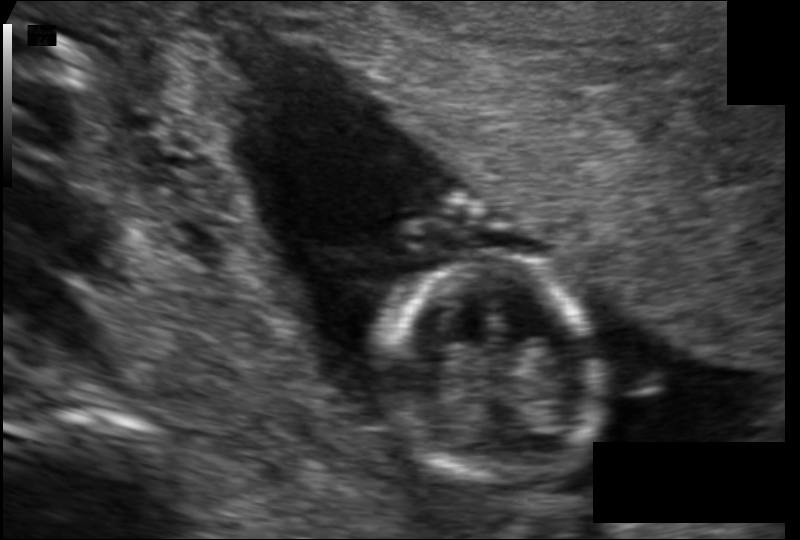
Fetal head ultrasound. Image width: 87.7 mm. Locate the fetal head and, if visible, the cavum septum pellucidum (CSP) and lateral ventricle (LV). Give bounding boxes as [x1,y1,x2,y2].

Head: [381,255,596,483]